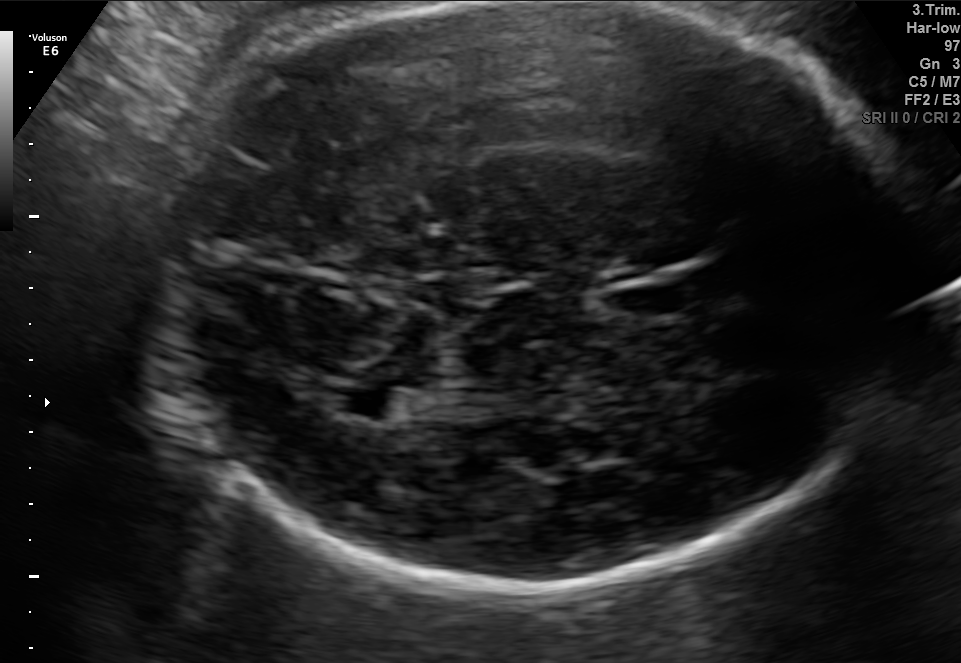
Fetal brain, trans-thalamic plane. Locate the fetal head and, if visible, the cavum septum pellucidum (CSP) and lateral ventricle (LV). Give bounding boxes as [x1,y1,x2,y2].

Head: [167,2,912,591]